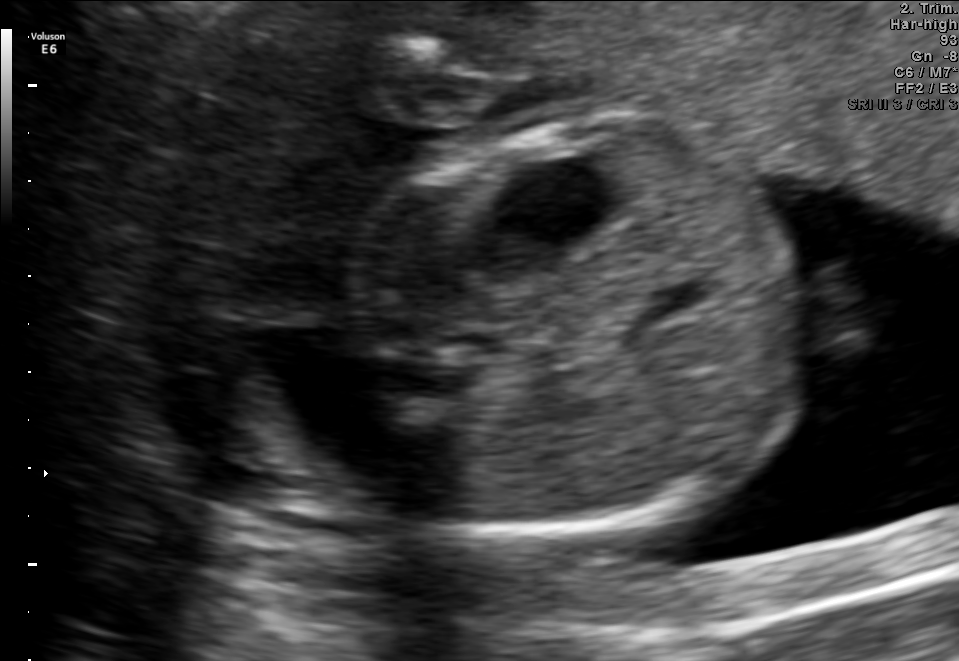
Classify this ultrasound image as one of these — fetal abdomen, fetal brain, fetal femur, fetal thorax, maternal cervix, or other. If it's fetal brain and one of the three standard brain planes (trans-thalamic, trans-cerebellum, trans-ventricular), name which.

Fetal abdomen